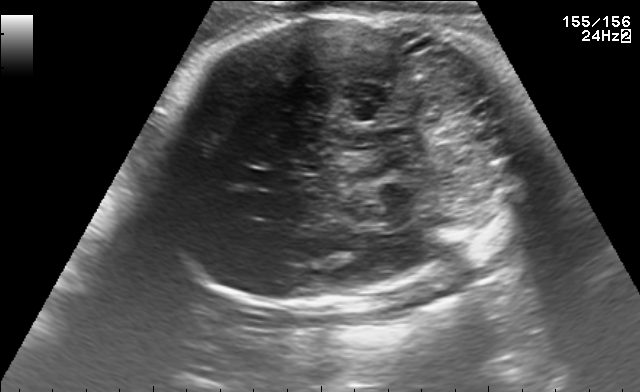
In this fetal brain, trans-cerebellum plane, give bounding boxes for the head outline, cavum septum pellucidum (CSP), and lateral ventricle (LV), where visible.

Head: [147,8,526,306]